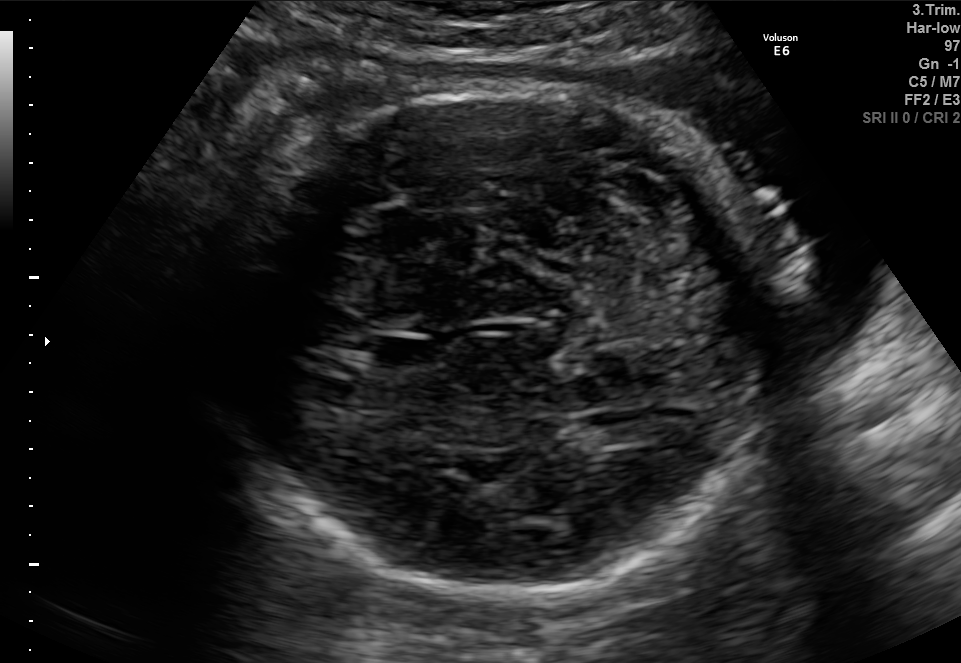
Fetal brain, trans-cerebellum plane. Where is the cavum septum pellucidum?

CSP bounding box: [373,333,438,371]